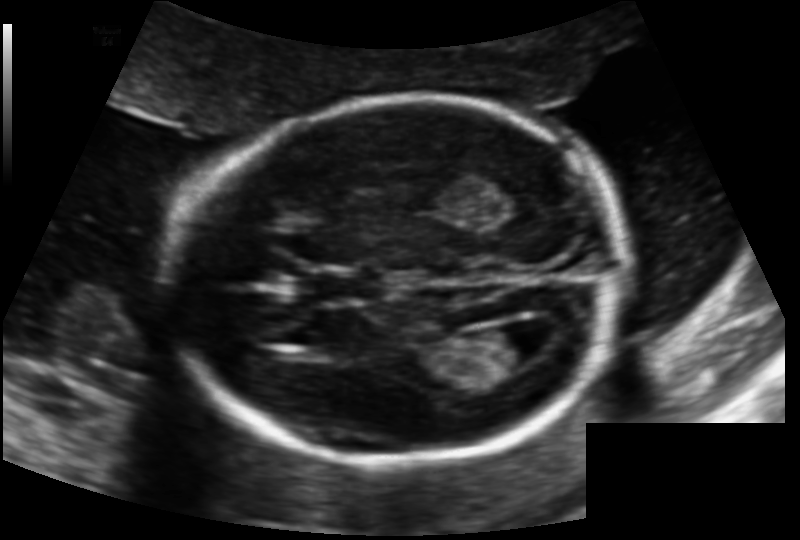
Fetal head ultrasound. Image width: 104.9 mm. Locate the lateral ventricle.

Lateral ventricle: [468,319,546,377]